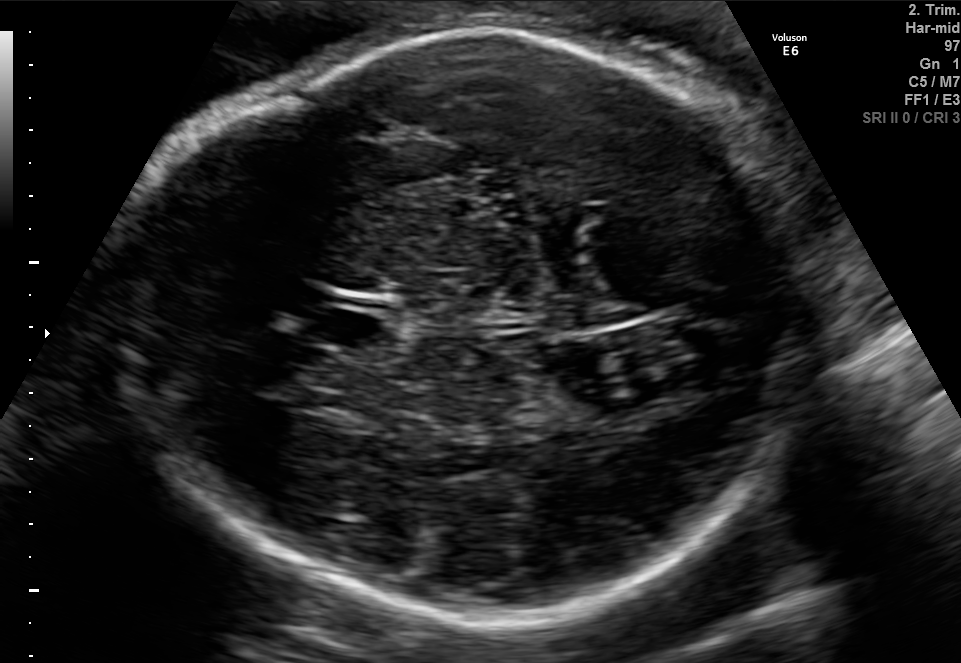
In this fetal brain, trans-thalamic plane, give the bounding box of the fetal head.

[112,29,835,630]